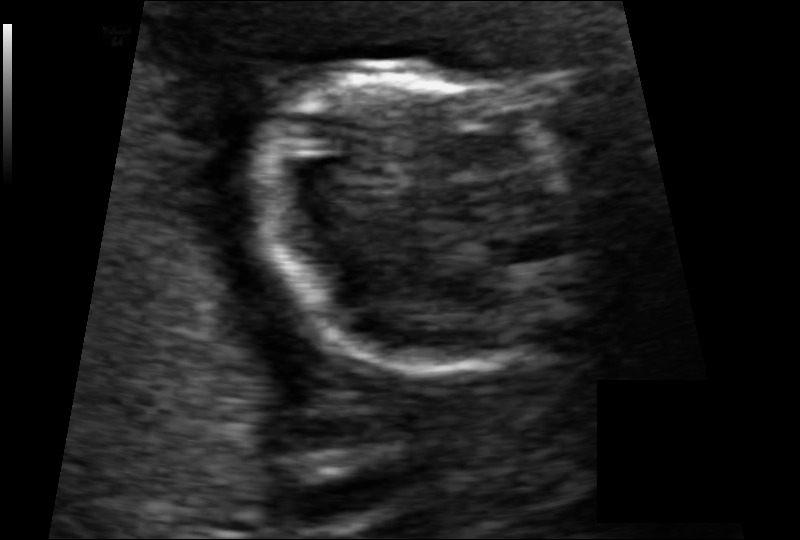
Measure the fetal head circumference shown in this ultrasound image. Image width: 62.3 mm.

Head circumference: 80.7 mm.